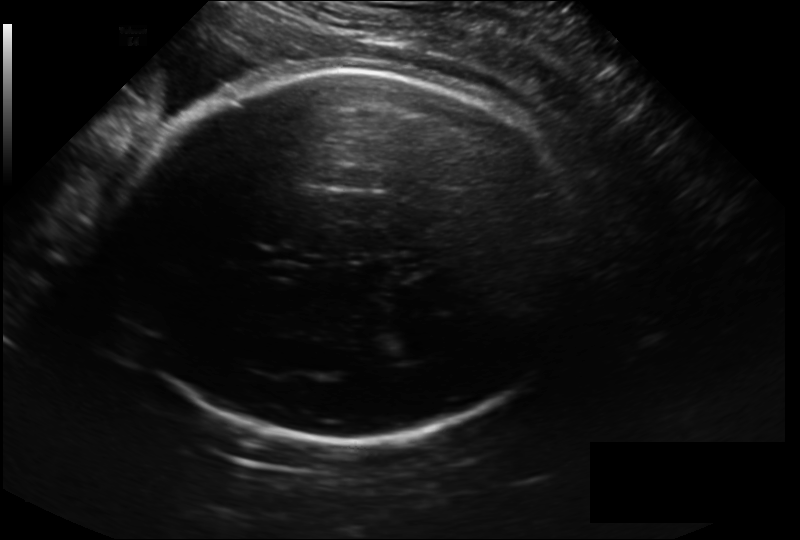
Estimate the fetal head circumference from this 2D ultrasound.

Head circumference: 311.8 mm (image width 182.1 mm).